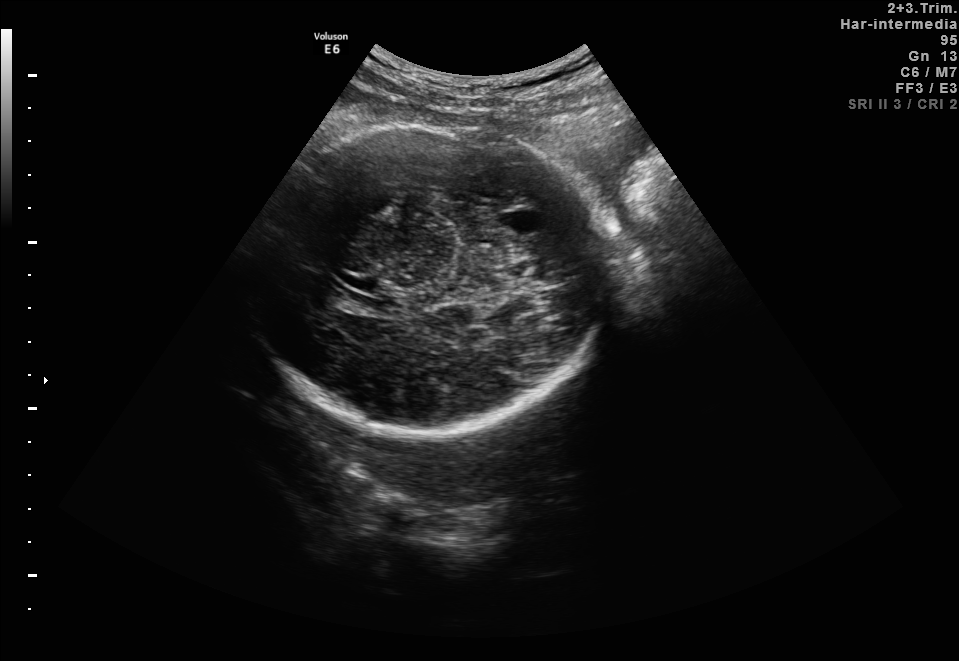
Fetal brain, trans-thalamic plane. Locate the fetal head.

Head: [246,125,603,436]